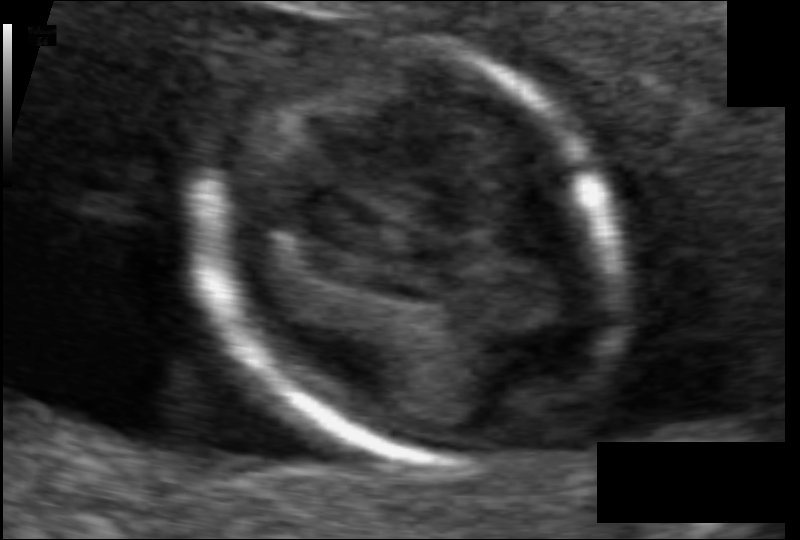
Fetal head ultrasound. Image width: 48.9 mm. Locate the fetal head and, if visible, the cavum septum pellucidum (CSP) and lateral ventricle (LV). Give bounding boxes as [x1,y1,x2,y2].

Head: [215,36,620,465]